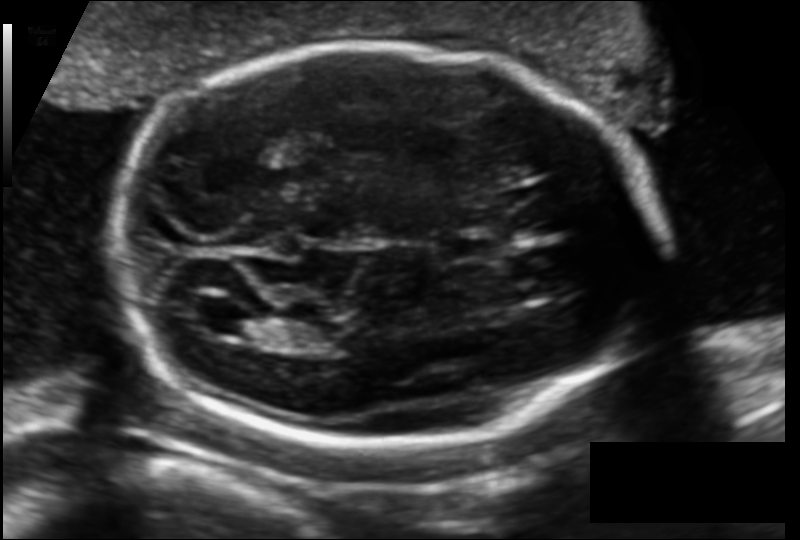
Fetal head ultrasound. Image width: 103.4 mm. Locate the lateral ventricle.

Lateral ventricle: [188,295,251,336]